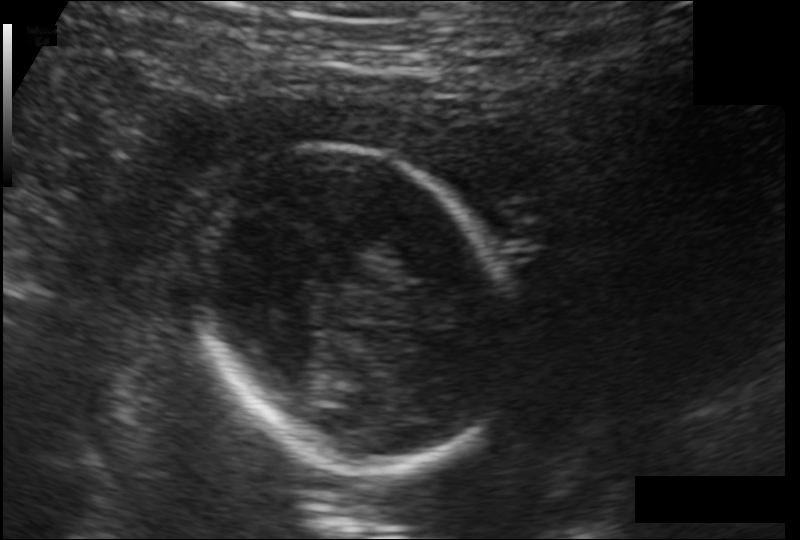
In this fetal head ultrasound, give bounding boxes for the head outline, cavum septum pellucidum (CSP), and lateral ventricle (LV), where visible. Image width: 116.5 mm.

Head: [189,147,526,465]